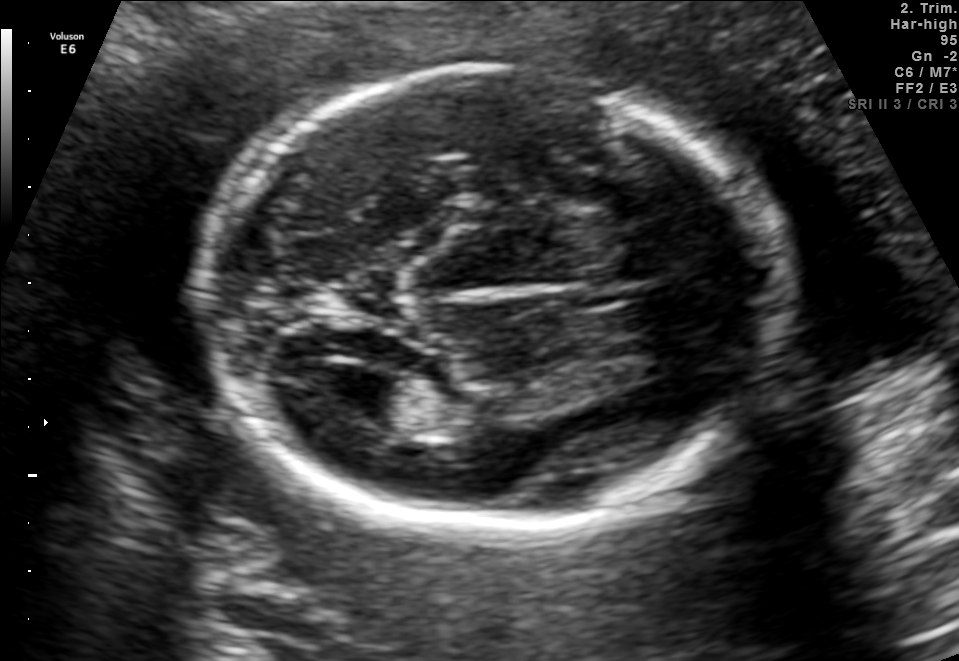
Fetal brain, trans-ventricular plane. Give [x1,y1,x2,y2] bounding boxes for each visible structure among: fetal head, CSP, LV.

Head: [186,61,807,532]
CSP: [575,259,668,311]
Lateral ventricle: [314,361,409,430]